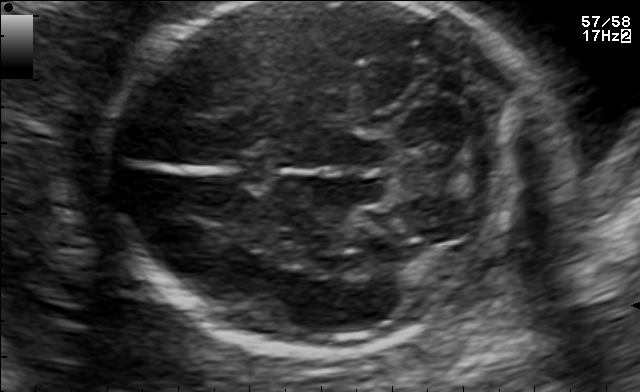
In this fetal brain, trans-cerebellum plane, give bounding boxes for the head outline, cavum septum pellucidum (CSP), and lateral ventricle (LV), where visible.

Head: [102,2,511,358]
CSP: [227,153,279,185]